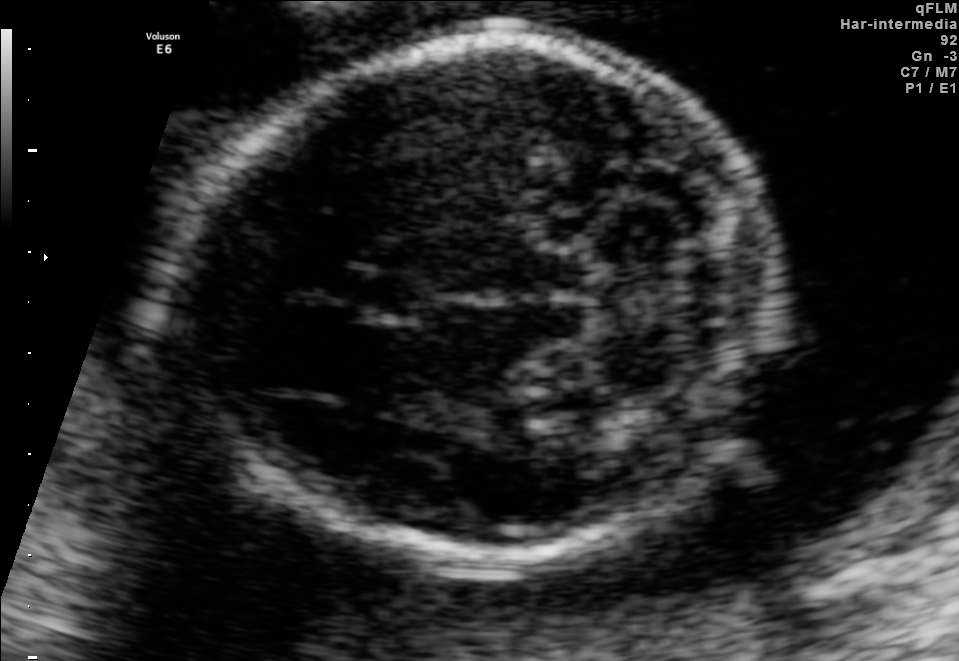
Fetal brain, trans-cerebellum plane. Locate the fetal head and, if visible, the cavum septum pellucidum (CSP) and lateral ventricle (LV). Give bounding boxes as [x1,y1,x2,y2].

Head: [190,41,763,564]
CSP: [344,265,433,327]